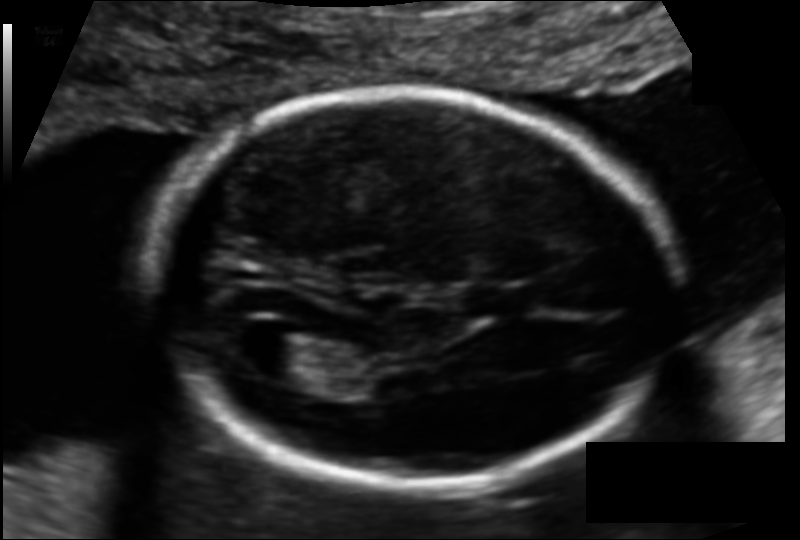
In this fetal head ultrasound, give bounding boxes for the head outline, cavum septum pellucidum (CSP), and lateral ventricle (LV), where visible. Image width: 91.1 mm.

Head: [152,89,673,485]
CSP: [466,282,532,319]
Lateral ventricle: [239,325,330,387]